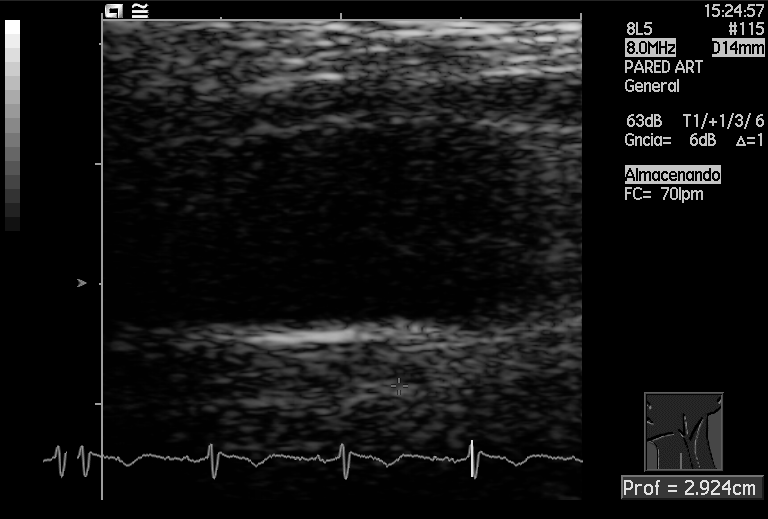
Identify the standard plane in this ultrasound image: fetal abdomen, fetal brain, fetal femur, fetal thorax, maternal cervix, or other. If it's fetal brain and one of the three standard brain planes (trans-thalamic, trans-cerebellum, trans-ventricular), name which.

Other